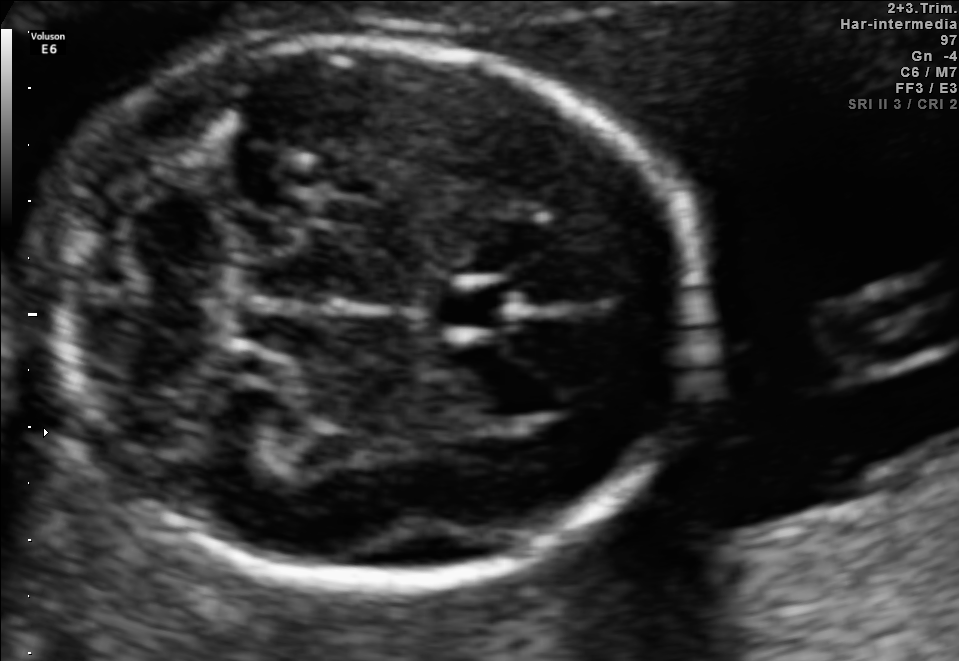
Fetal brain, trans-cerebellum plane. Locate the cavum septum pellucidum.

CSP: [437,282,515,333]